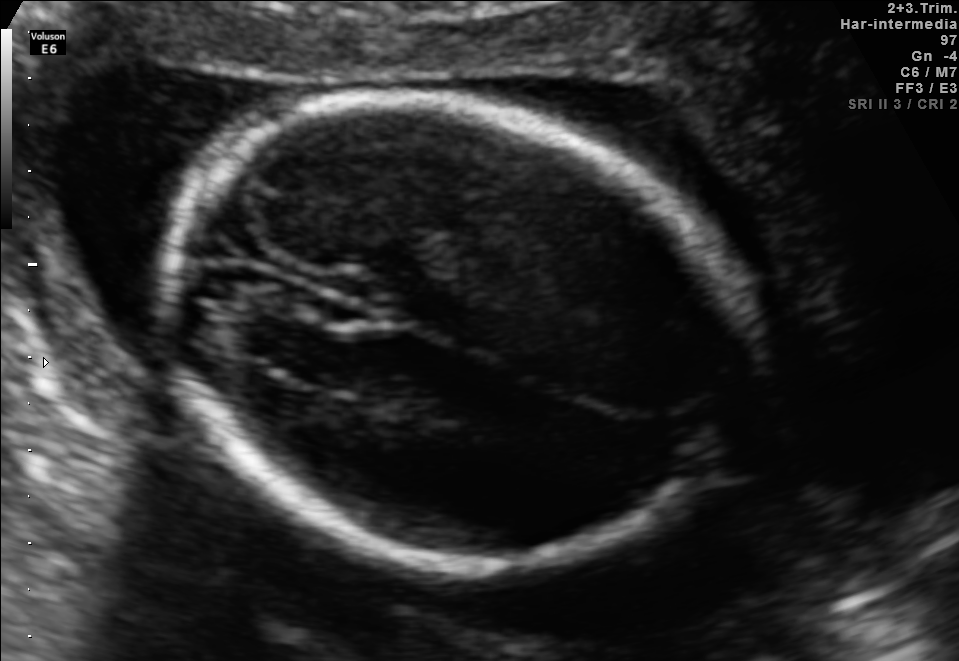
Fetal brain, trans-thalamic plane. Give [x1,y1,x2,y2] bounding boxes for each visible structure among: fetal head, CSP, LV.

Head: [157,103,754,562]